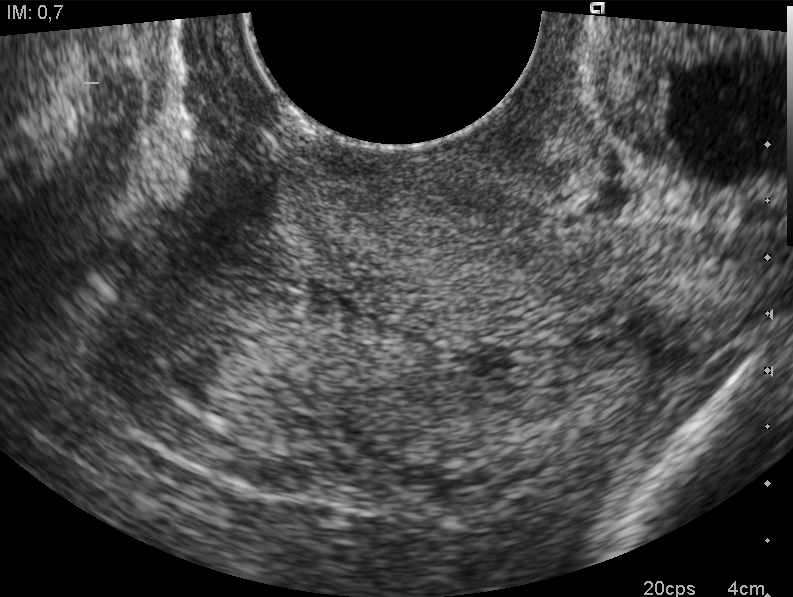
This is a 2D ultrasound frame. Does it show fetal abdomen, fetal brain, fetal femur, fetal thorax, maternal cervix, or other? If it's fetal brain and one of the three standard brain planes (trans-thalamic, trans-cerebellum, trans-ventricular), name which.

Maternal cervix